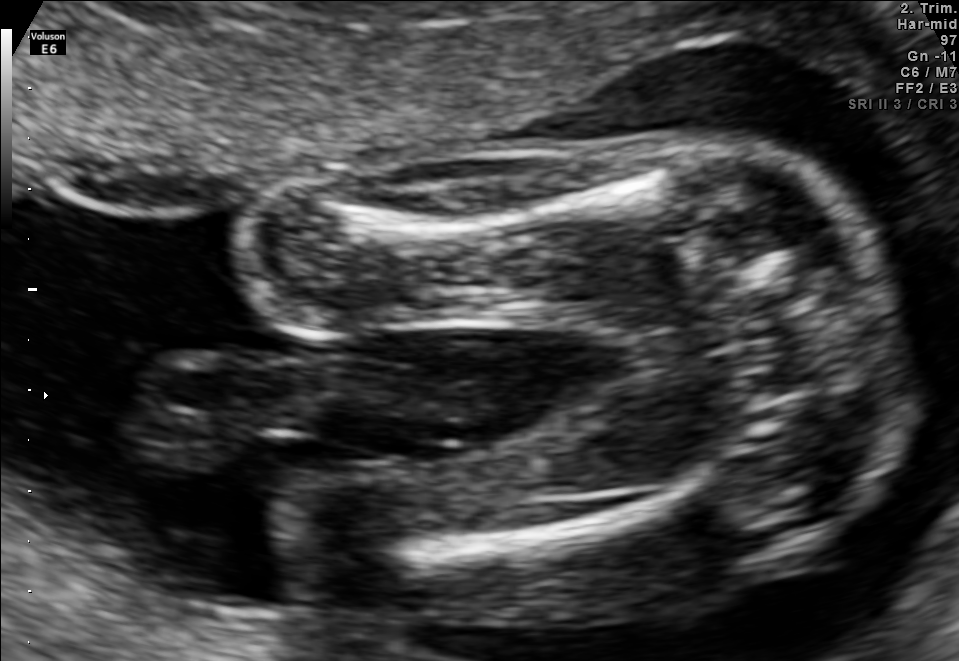
Which standard ultrasound plane is shown: fetal abdomen, fetal brain, fetal femur, fetal thorax, maternal cervix, or other? If it's fetal brain and one of the three standard brain planes (trans-thalamic, trans-cerebellum, trans-ventricular), name which.

Fetal femur